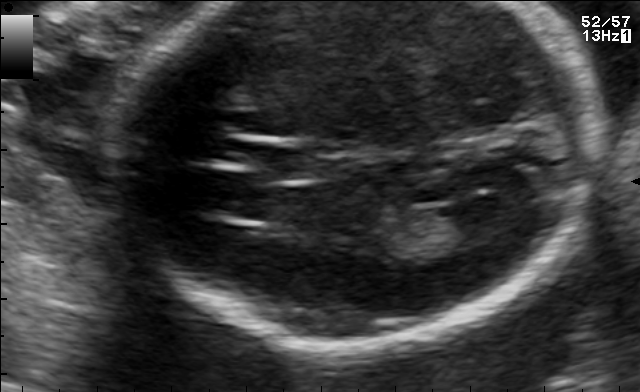
In this fetal brain, trans-ventricular plane, give bounding boxes for the cavum septum pellucidum (CSP) and lateral ventricle (LV), where visible.

CSP: [246,144,350,180]
Lateral ventricle: [435,185,521,247]